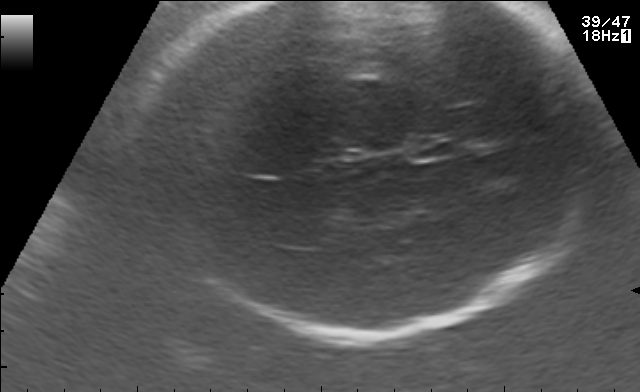
Which standard ultrasound plane is shown: fetal abdomen, fetal brain, fetal femur, fetal thorax, maternal cervix, or other? If it's fetal brain and one of the three standard brain planes (trans-thalamic, trans-cerebellum, trans-ventricular), name which.

Fetal brain (trans-thalamic plane)